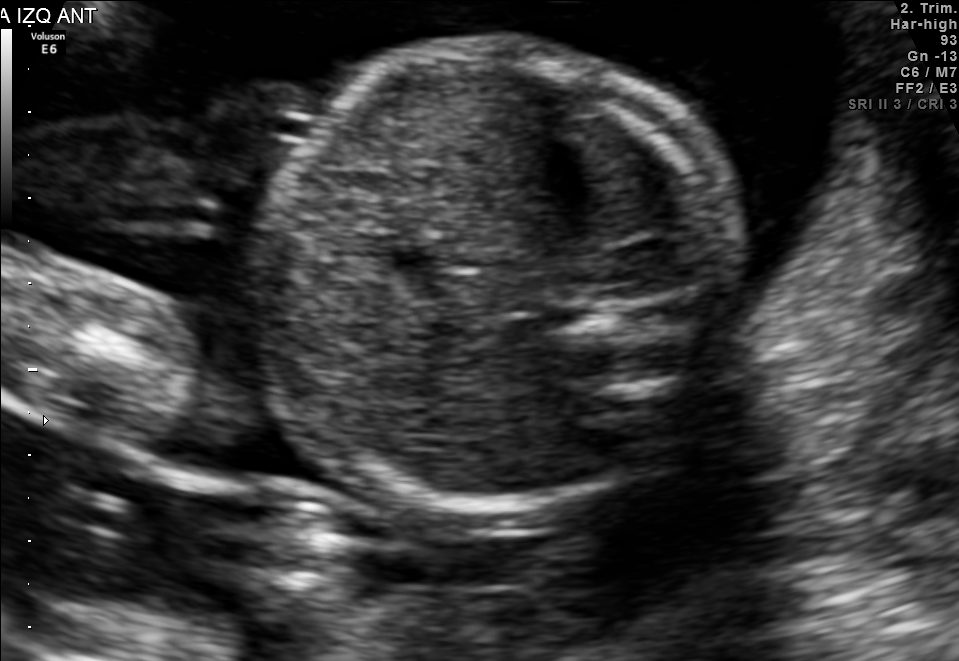
Which standard ultrasound plane is shown: fetal abdomen, fetal brain, fetal femur, fetal thorax, maternal cervix, or other? If it's fetal brain and one of the three standard brain planes (trans-thalamic, trans-cerebellum, trans-ventricular), name which.

Fetal abdomen